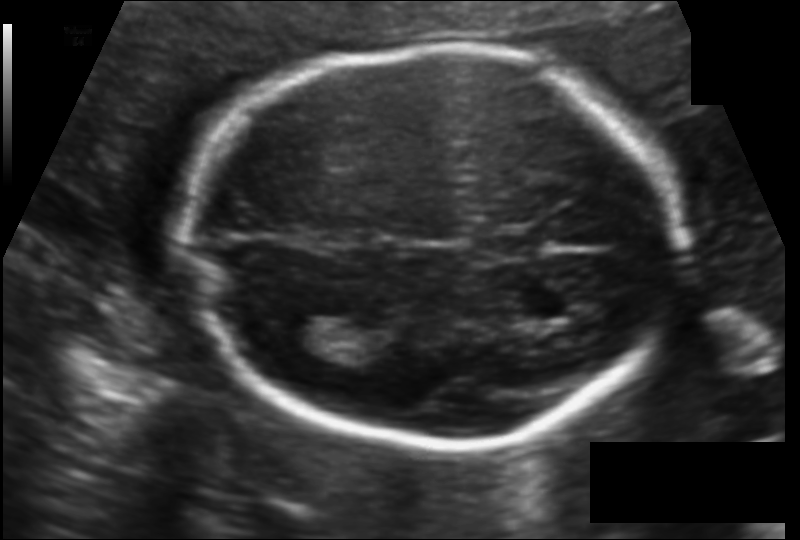
Measure the fetal head circumference shown in this ultrasound image. Image width: 99.4 mm.

Head circumference: 180.6 mm.